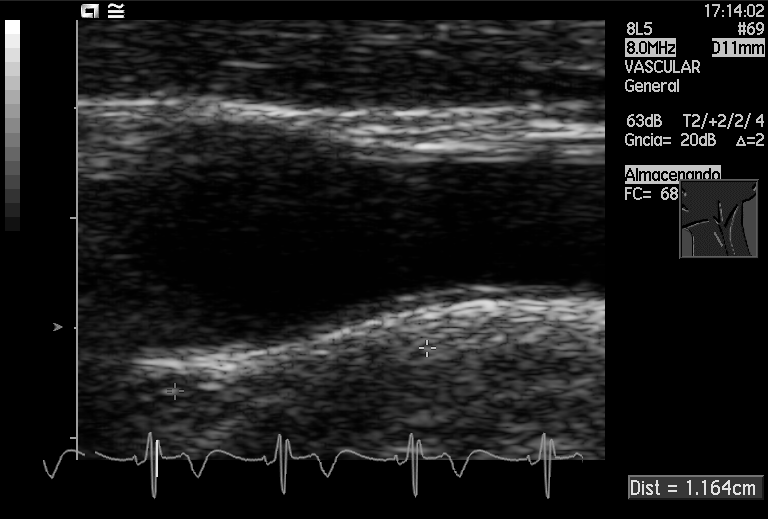
Classify this ultrasound image as one of these — fetal abdomen, fetal brain, fetal femur, fetal thorax, maternal cervix, or other. If it's fetal brain and one of the three standard brain planes (trans-thalamic, trans-cerebellum, trans-ventricular), name which.

Other